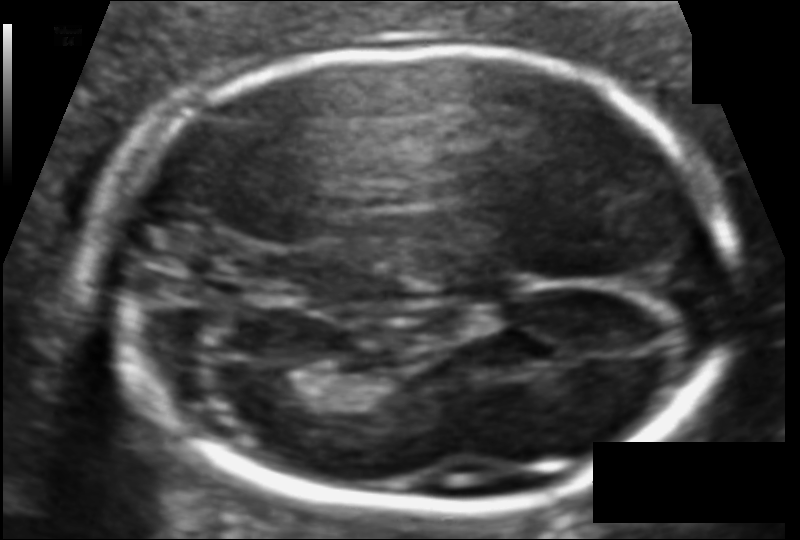
Fetal head ultrasound. Image width: 76.5 mm. Give [x1,y1,x2,y2] bounding boxes for each visible structure among: fetal head, CSP, LV.

Head: [97,49,730,509]
Lateral ventricle: [260,365,324,410]